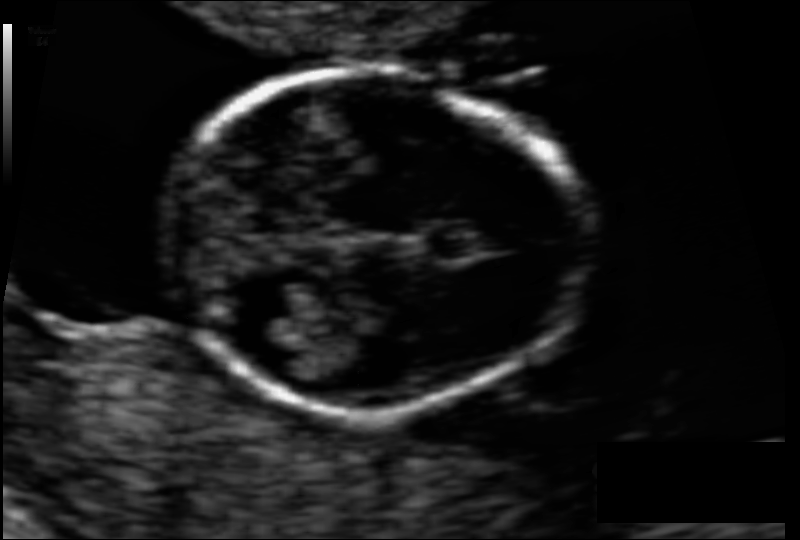
What is the fetal head circumference? Image width is 52.1 mm.

79.1 mm